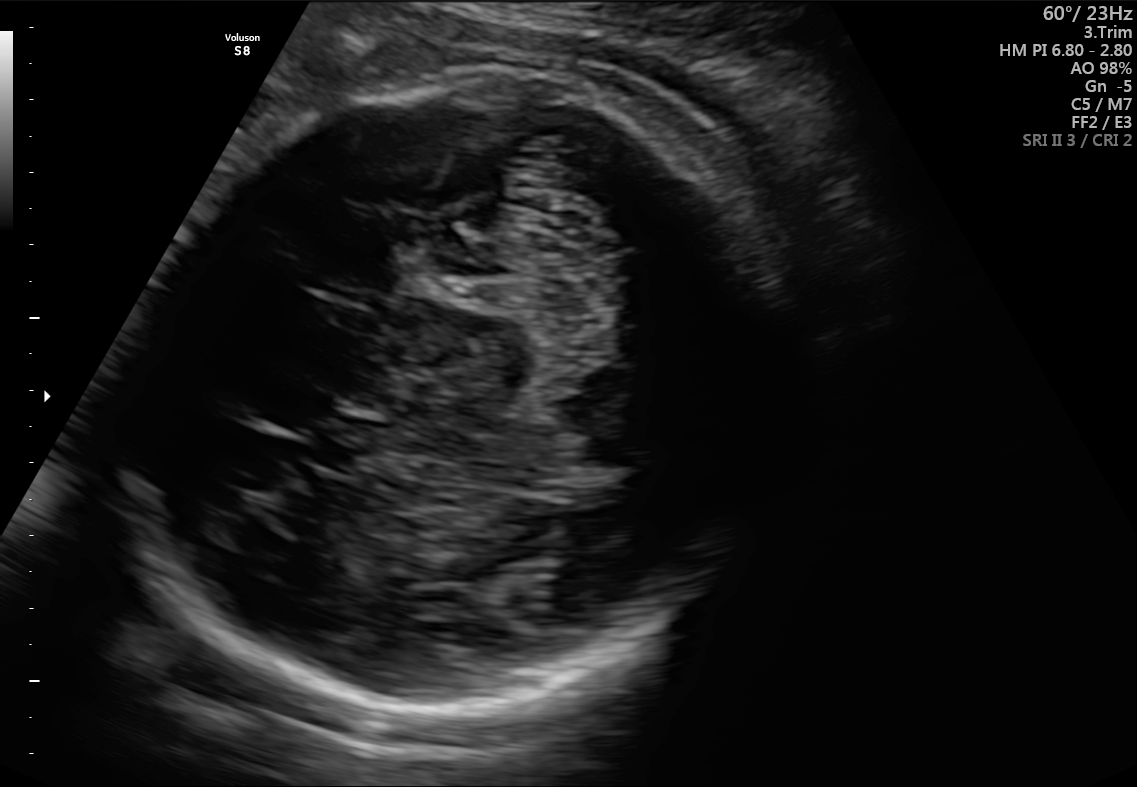
Fetal brain, trans-cerebellum plane. Give [x1,y1,x2,y2] bounding boxes for each visible structure among: fetal head, CSP, LV.

Head: [138,73,758,707]